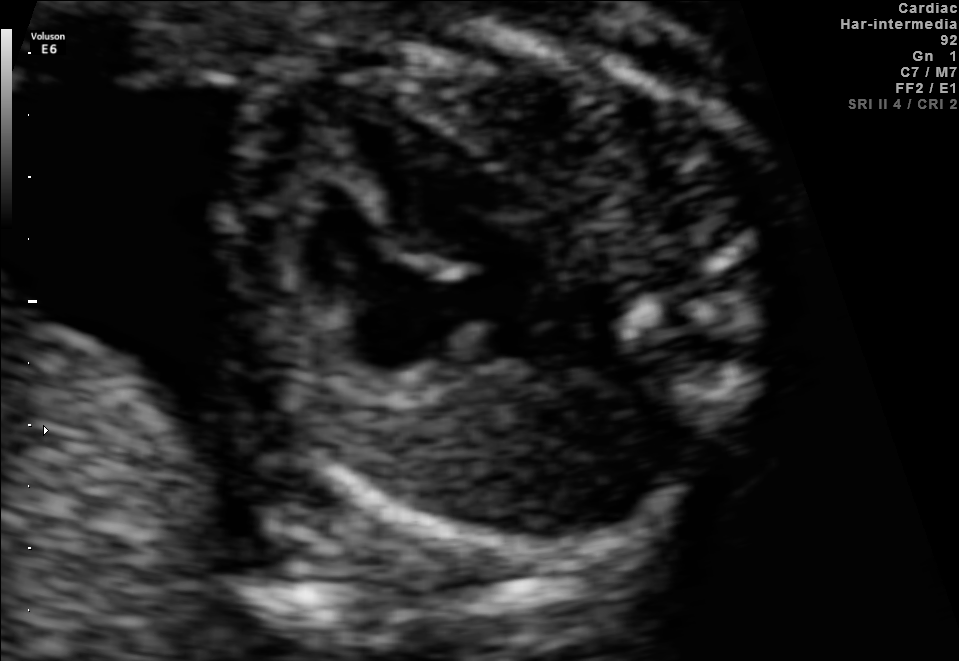
Classify this ultrasound image as one of these — fetal abdomen, fetal brain, fetal femur, fetal thorax, maternal cervix, or other. If it's fetal brain and one of the three standard brain planes (trans-thalamic, trans-cerebellum, trans-ventricular), name which.

Fetal thorax